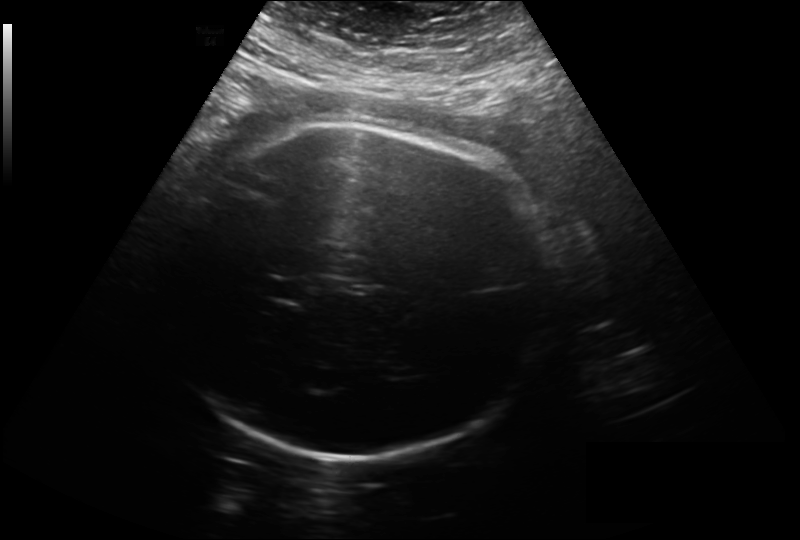
Fetal head ultrasound. Image width: 208.8 mm. Locate the fetal head and, if visible, the cavum septum pellucidum (CSP) and lateral ventricle (LV). Give bounding boxes as [x1,y1,x2,y2].

Head: [167,123,546,460]
CSP: [262,274,308,305]